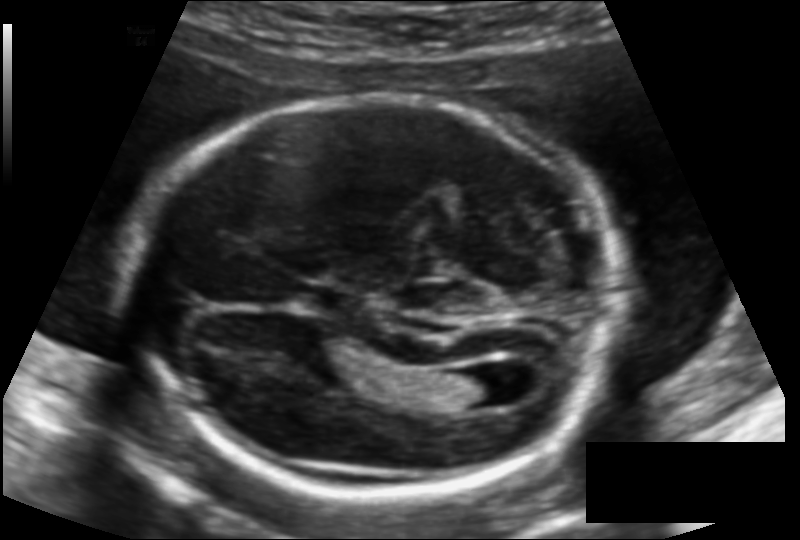
Measure the fetal head circumference shown in this ultrasound image. Image width: 99.7 mm.

Head circumference: 184.3 mm.